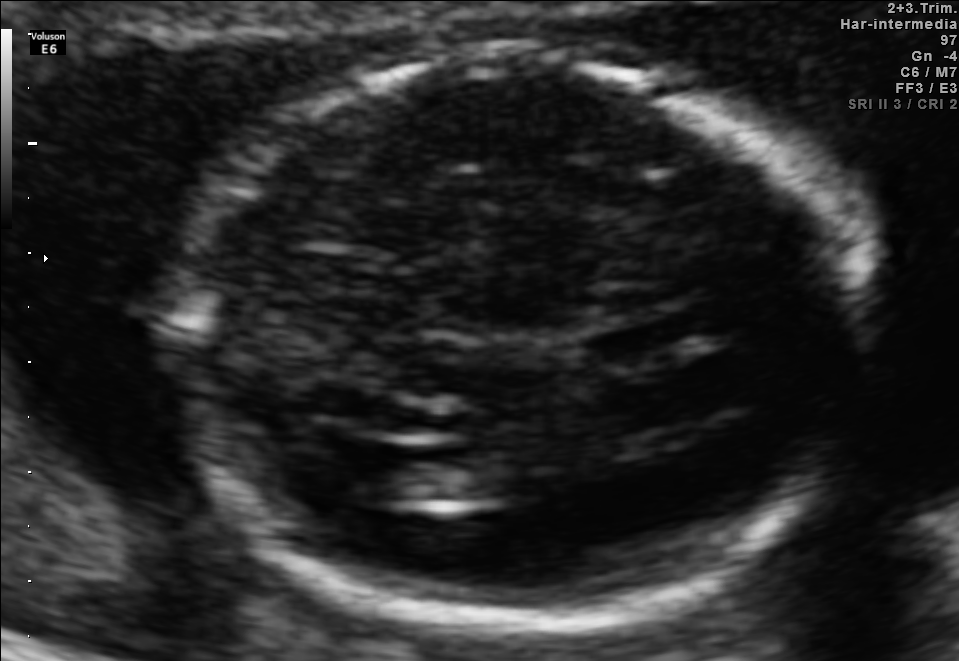
Fetal brain, trans-ventricular plane. Locate the lateral ventricle.

Lateral ventricle: [367,446,443,499]